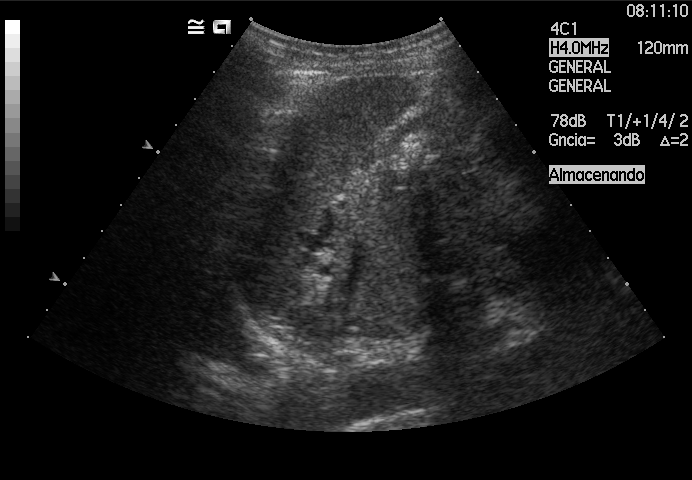
Which standard ultrasound plane is shown: fetal abdomen, fetal brain, fetal femur, fetal thorax, maternal cervix, or other? If it's fetal brain and one of the three standard brain planes (trans-thalamic, trans-cerebellum, trans-ventricular), name which.

Other